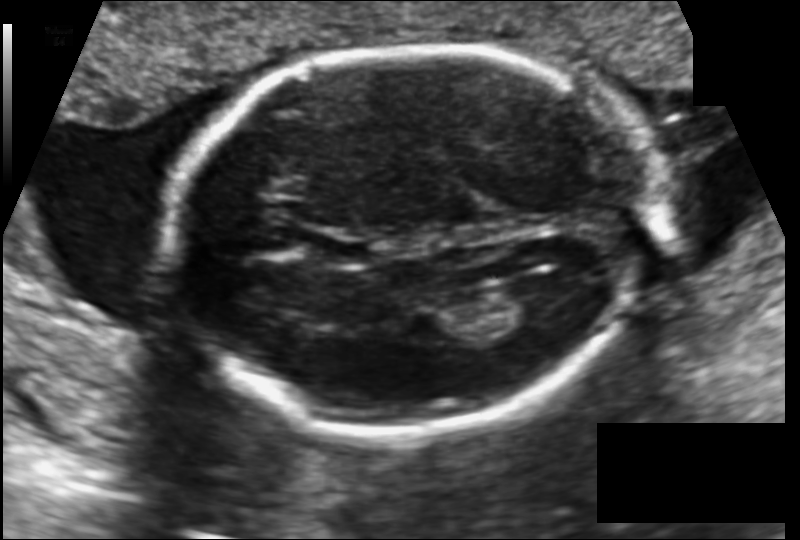
Fetal head ultrasound. Image width: 106.0 mm. Where is the lateral ventricle?

Lateral ventricle bounding box: [490,272,572,332]